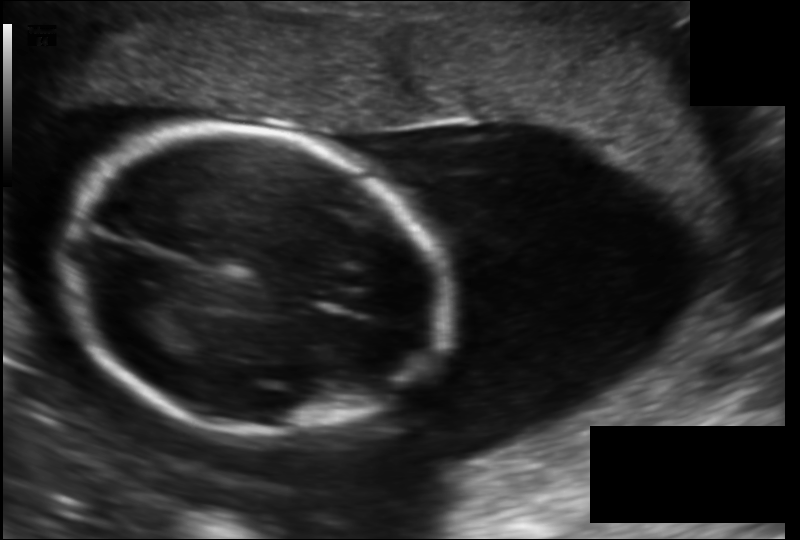
What is the fetal head circumference? Image width is 124.6 mm.

175.2 mm